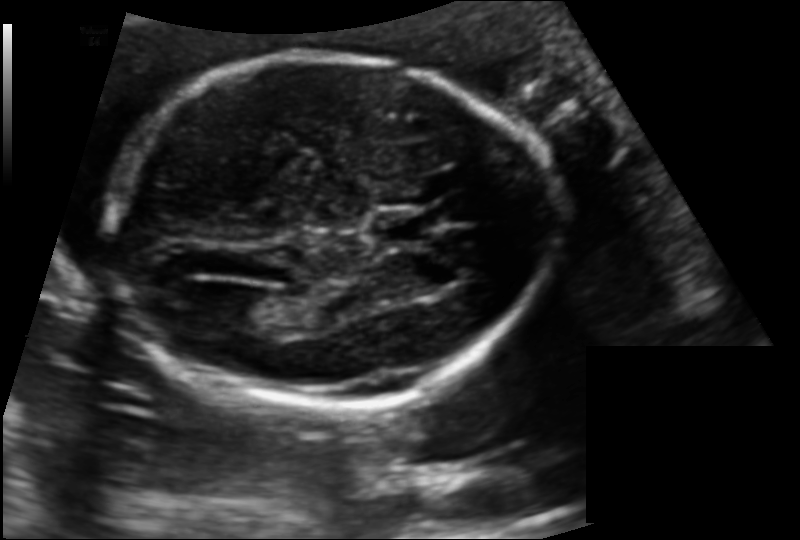
In this fetal head ultrasound, give the bounding box of the fetal head. Image width: 105.8 mm.

[106,56,551,404]